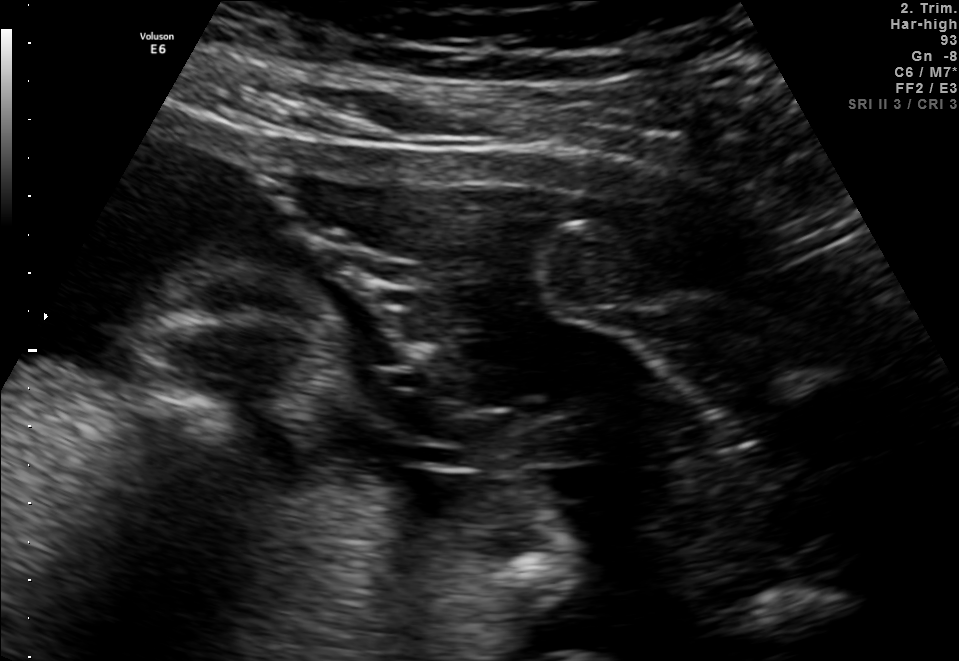
Identify the standard plane in this ultrasound image: fetal abdomen, fetal brain, fetal femur, fetal thorax, maternal cervix, or other. If it's fetal brain and one of the three standard brain planes (trans-thalamic, trans-cerebellum, trans-ventricular), name which.

Other